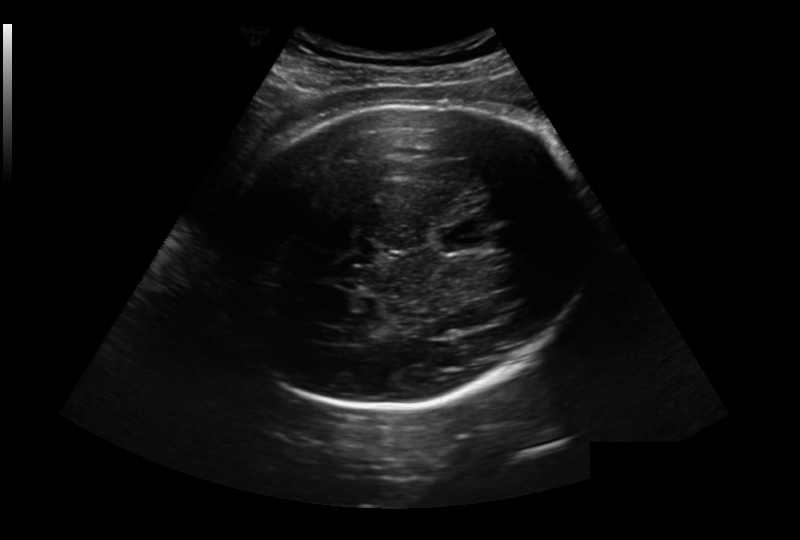
What is the fetal head circumference? Image width is 224.8 mm.

305.2 mm